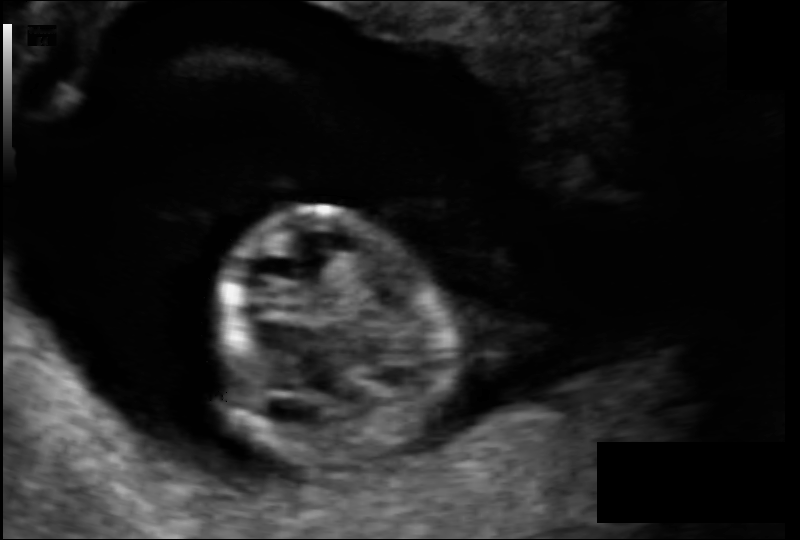
Estimate the fetal head circumference from this 2D ultrasound. Image width: 78.9 mm.

Head circumference: 80.7 mm.